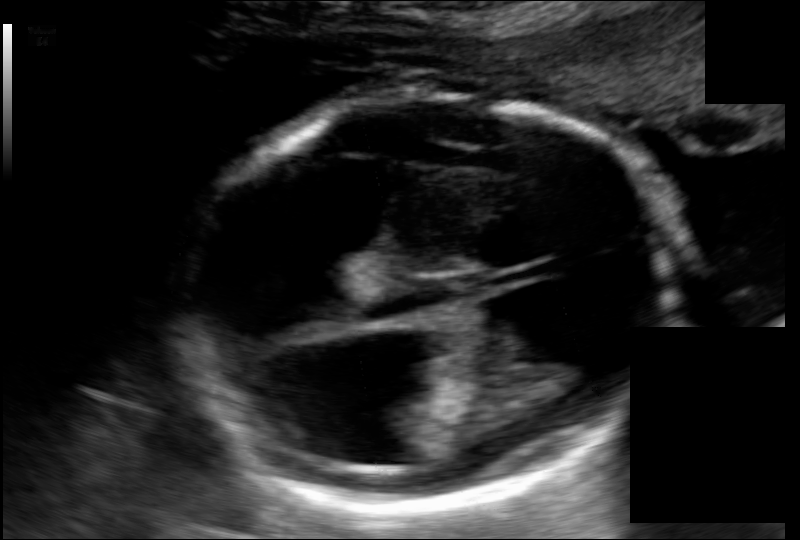
Fetal head ultrasound. Image width: 107.8 mm. Where is the fetal head?

Head bounding box: [184,91,678,512]